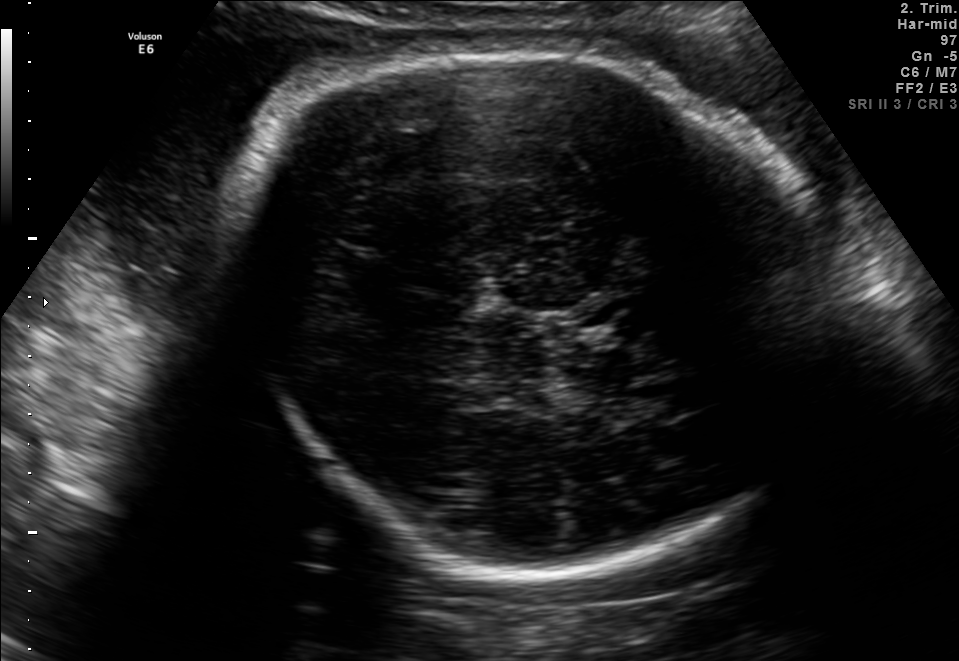
Fetal brain, trans-thalamic plane. Where is the fetal head?

Head bounding box: [236,39,821,578]